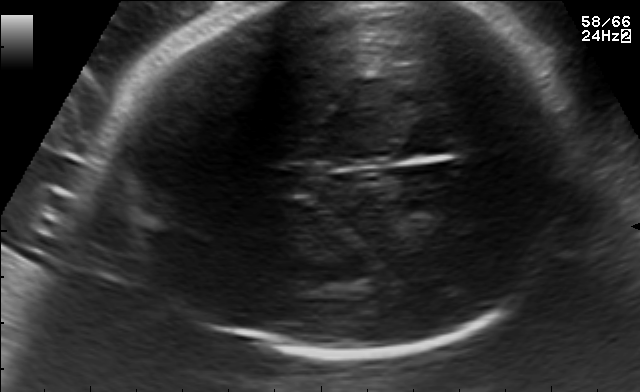
Fetal brain, trans-thalamic plane. Where is the cavum septum pellucidum?

CSP bounding box: [261,166,320,193]